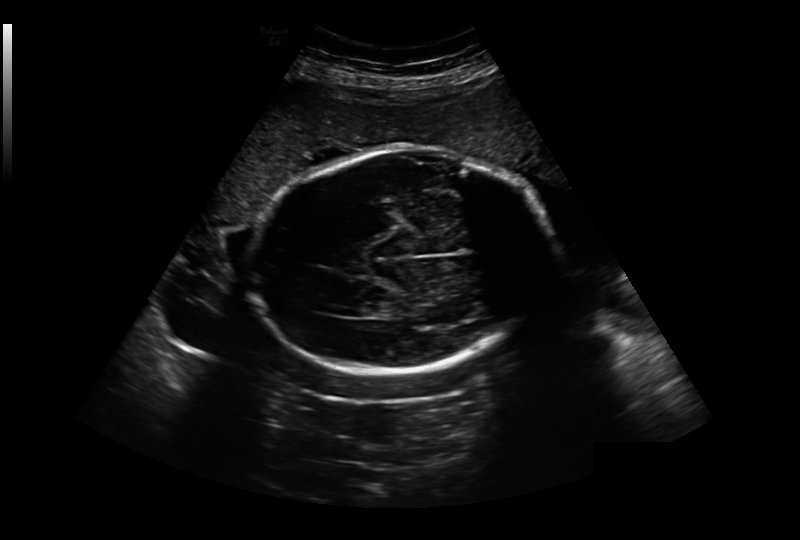
What is the fetal head circumference? Image width is 278.8 mm.

291.3 mm